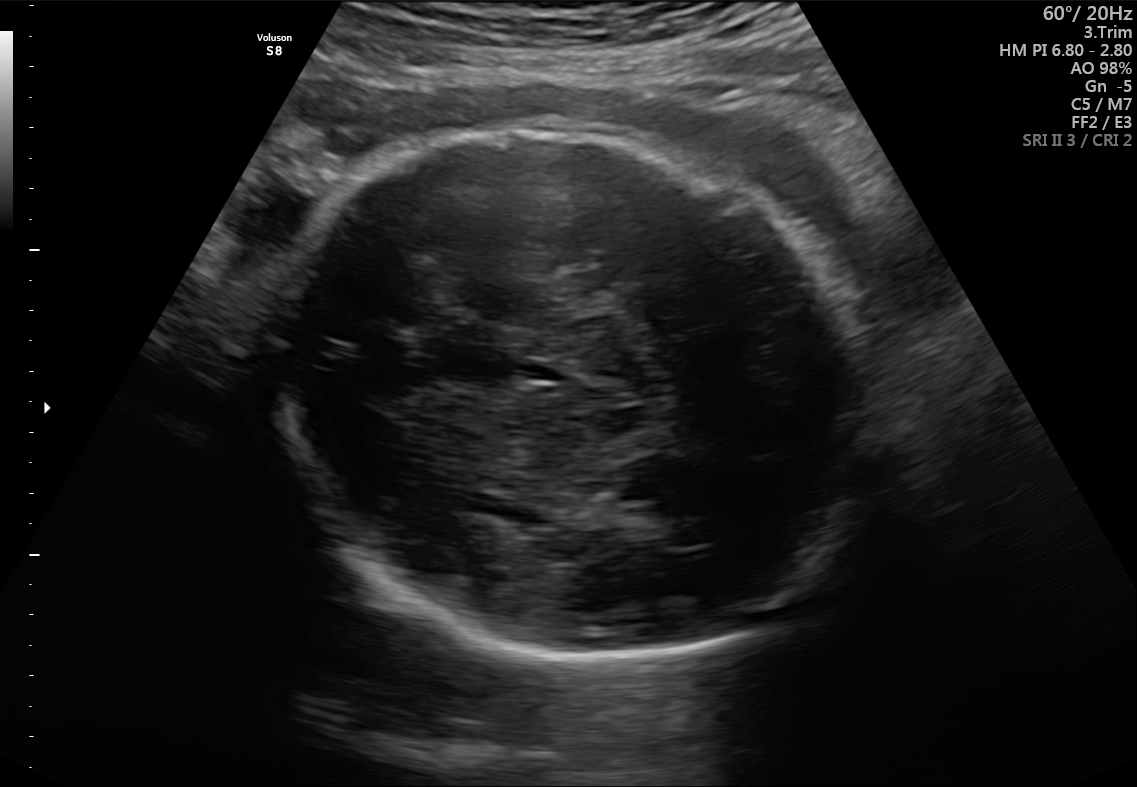
Identify the standard plane in this ultrasound image: fetal abdomen, fetal brain, fetal femur, fetal thorax, maternal cervix, or other. If it's fetal brain and one of the three standard brain planes (trans-thalamic, trans-cerebellum, trans-ventricular), name which.

Fetal brain (trans-thalamic plane)